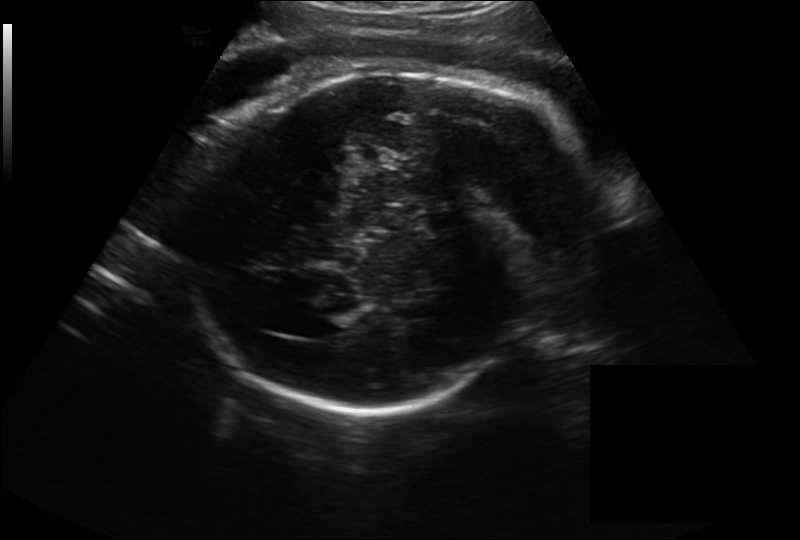
In this fetal head ultrasound, give the bounding box of the lateral ventricle. Image width: 209.3 mm.

[305,312,353,338]